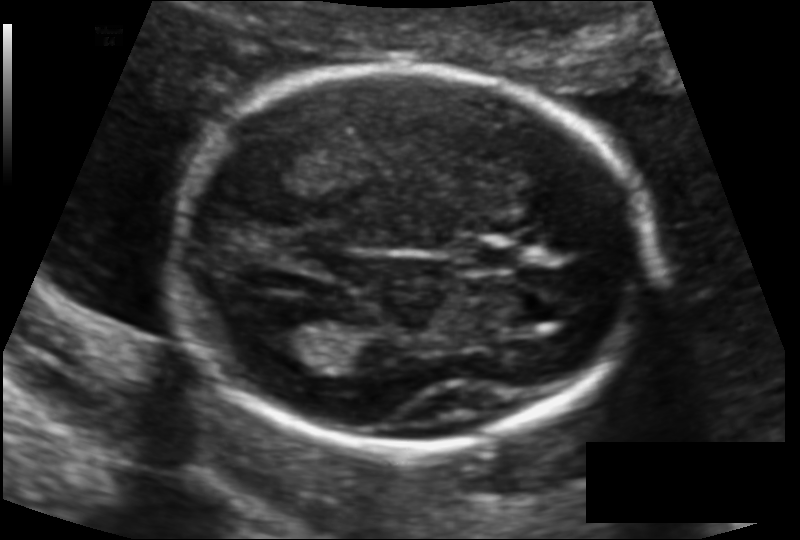
Fetal head ultrasound. Image width: 93.3 mm. Locate the lateral ventricle.

Lateral ventricle: [247,297,338,371]